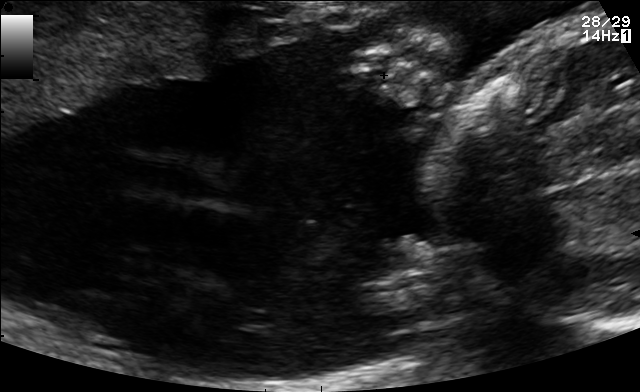
This is a 2D ultrasound frame. Does it show fetal abdomen, fetal brain, fetal femur, fetal thorax, maternal cervix, or other? If it's fetal brain and one of the three standard brain planes (trans-thalamic, trans-cerebellum, trans-ventricular), name which.

Other